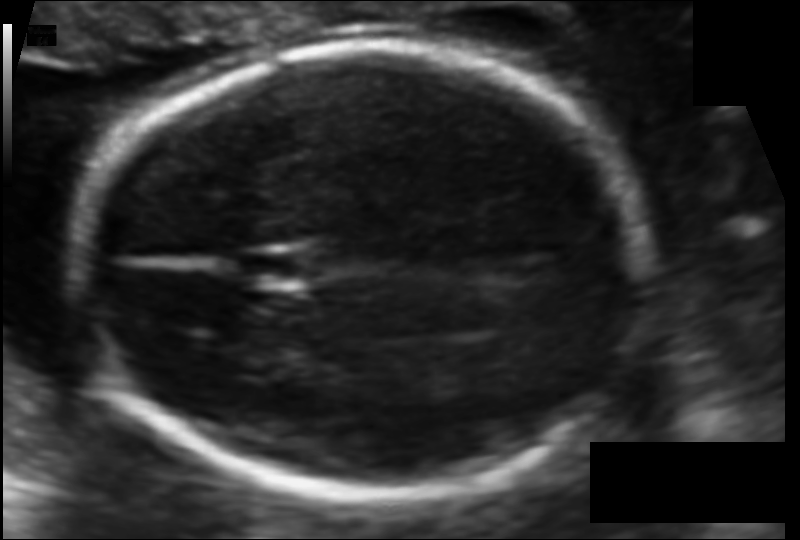
Fetal head ultrasound. Image width: 84.8 mm. Locate the fetal head and, if visible, the cavum septum pellucidum (CSP) and lateral ventricle (LV). Give bounding boxes as [x1,y1,x2,y2].

Head: [81,47,644,500]
CSP: [235,248,308,290]